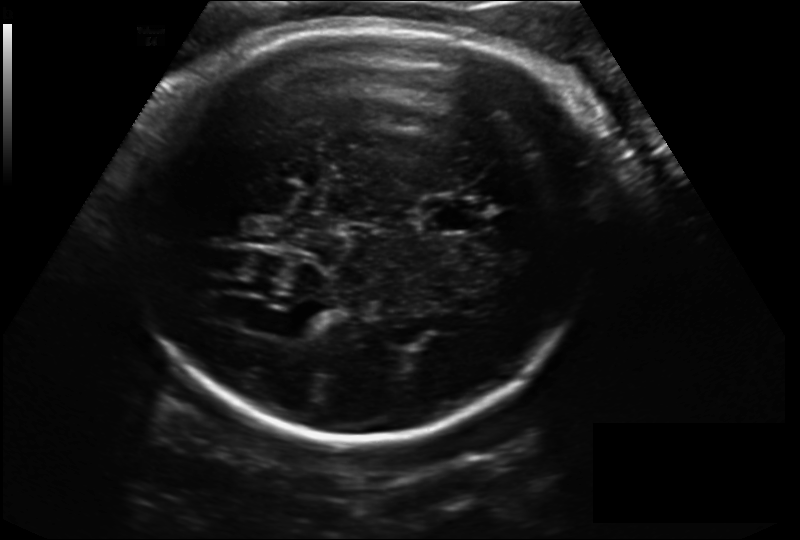
From this fetal ultrasound, estimate the head circumference (image width 158.7 mm).

Head circumference: 282.8 mm.